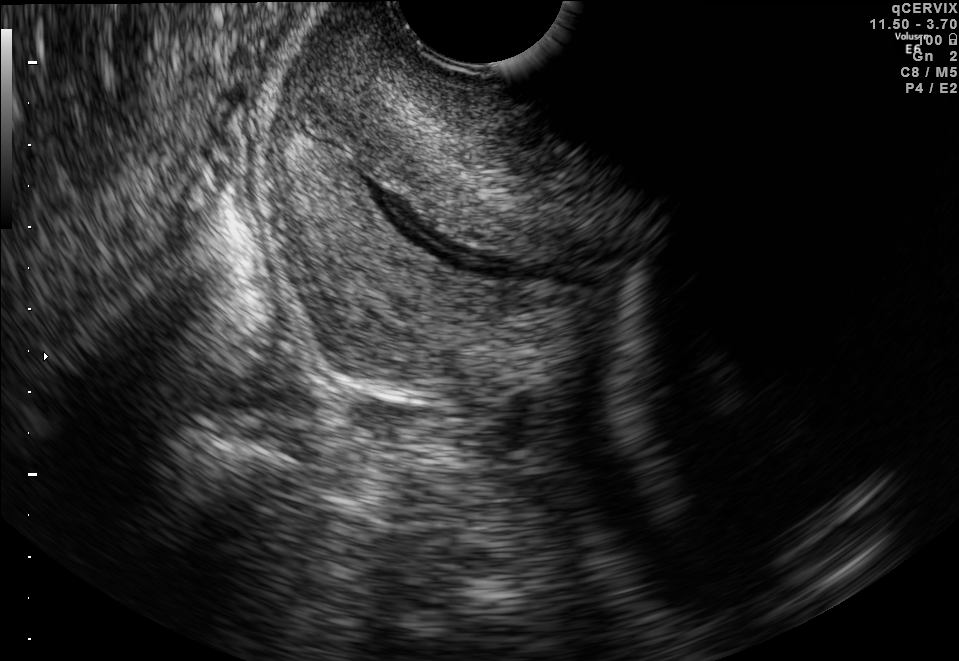
Which standard ultrasound plane is shown: fetal abdomen, fetal brain, fetal femur, fetal thorax, maternal cervix, or other? If it's fetal brain and one of the three standard brain planes (trans-thalamic, trans-cerebellum, trans-ventricular), name which.

Maternal cervix